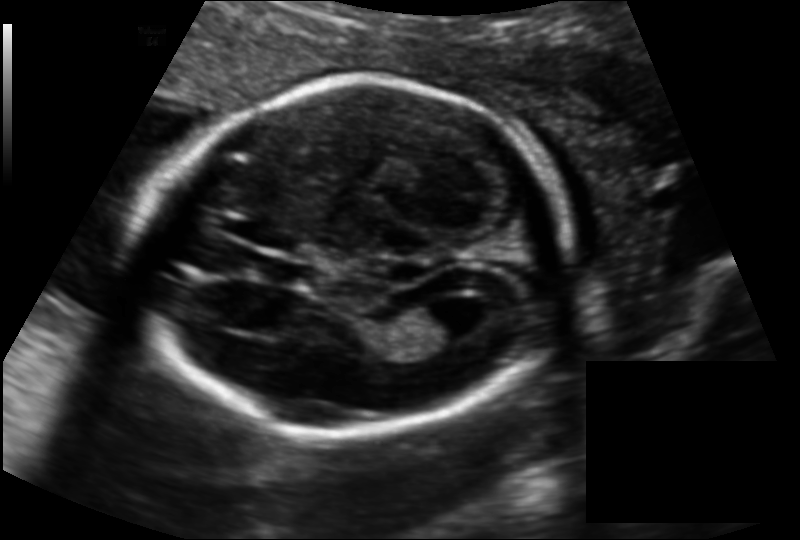
In this fetal head ultrasound, give the bounding box of the fetal head. Image width: 107.9 mm.

[138,80,569,434]